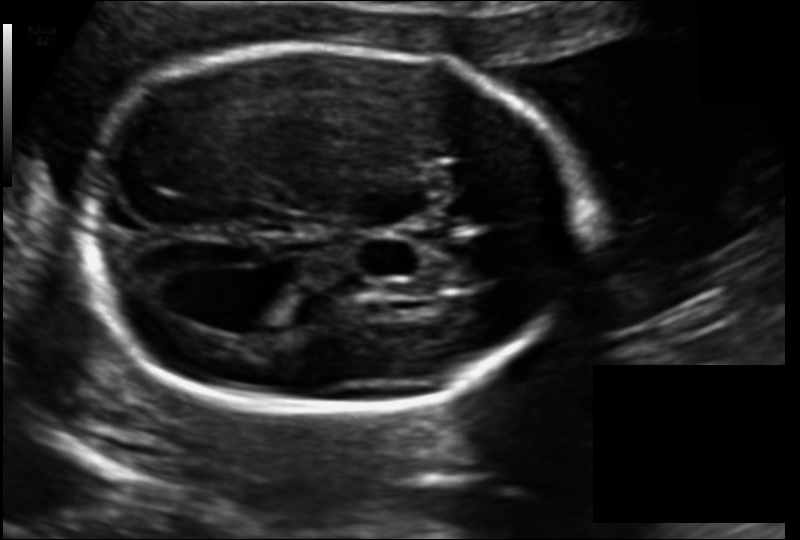
Estimate the fetal head circumference from this 2D ultrasound.

Head circumference: 182.7 mm (image width 102.4 mm).